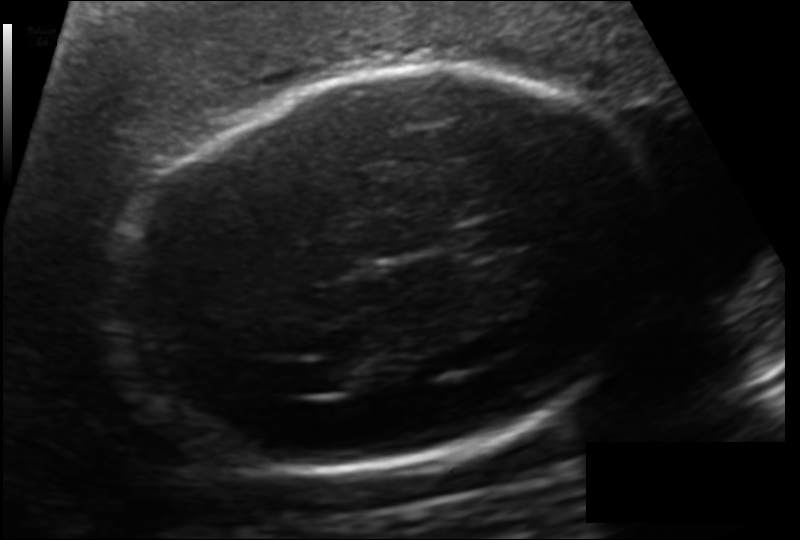
In this fetal head ultrasound, give the bounding box of the cavum septum pellucidum. Image width: 120.9 mm.

[450,209,527,264]